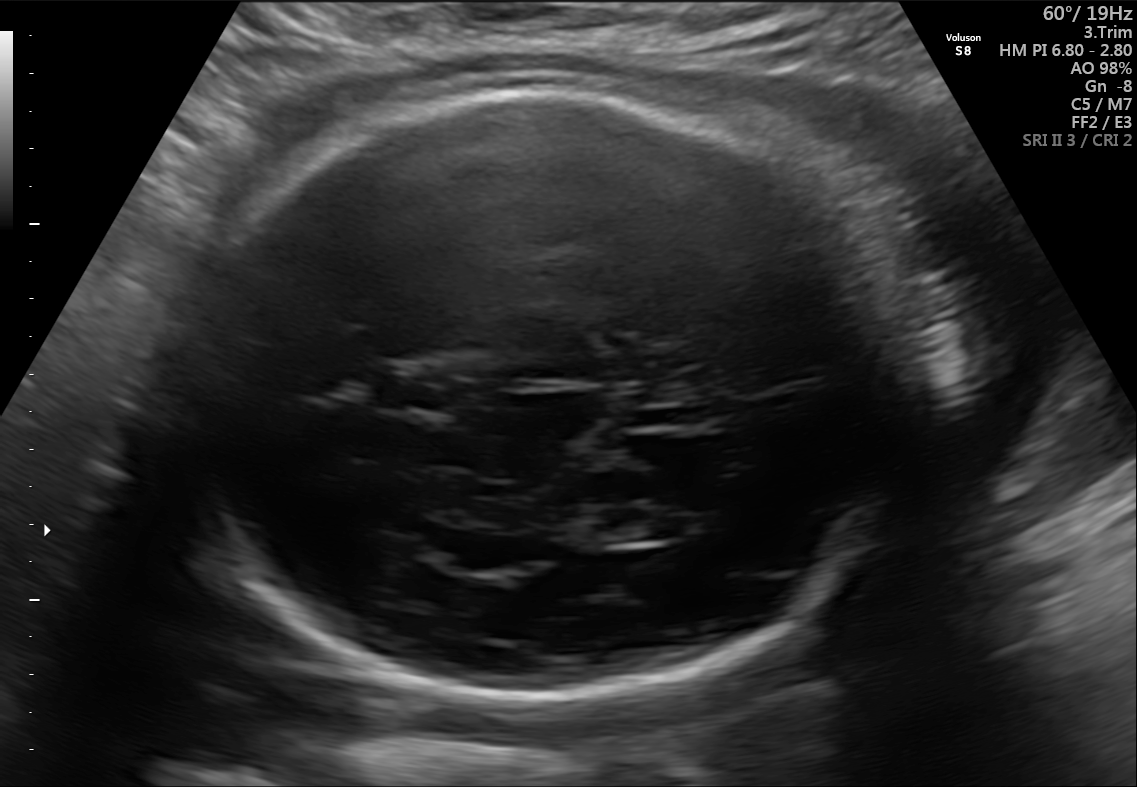
In this fetal brain, trans-thalamic plane, give the bounding box of the fetal head.

[165,81,906,692]